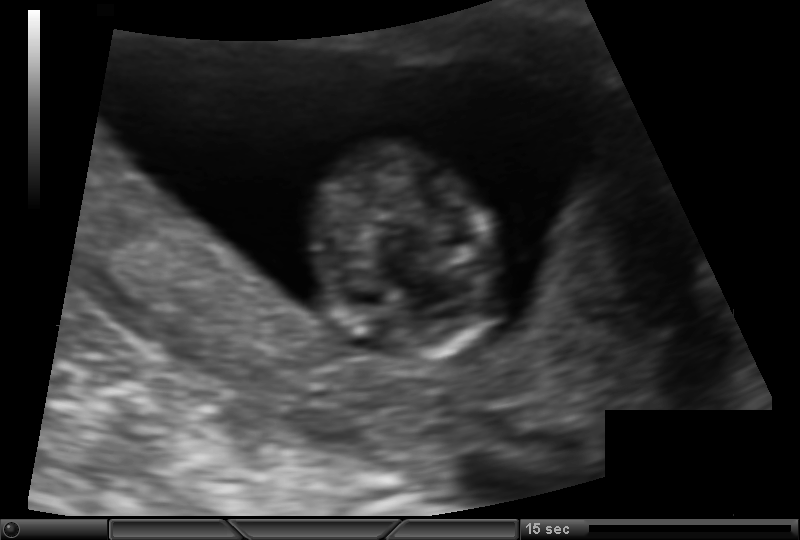
Estimate the fetal head circumference from this 2D ultrasound.

Head circumference: 73.2 mm (image width 84.2 mm).